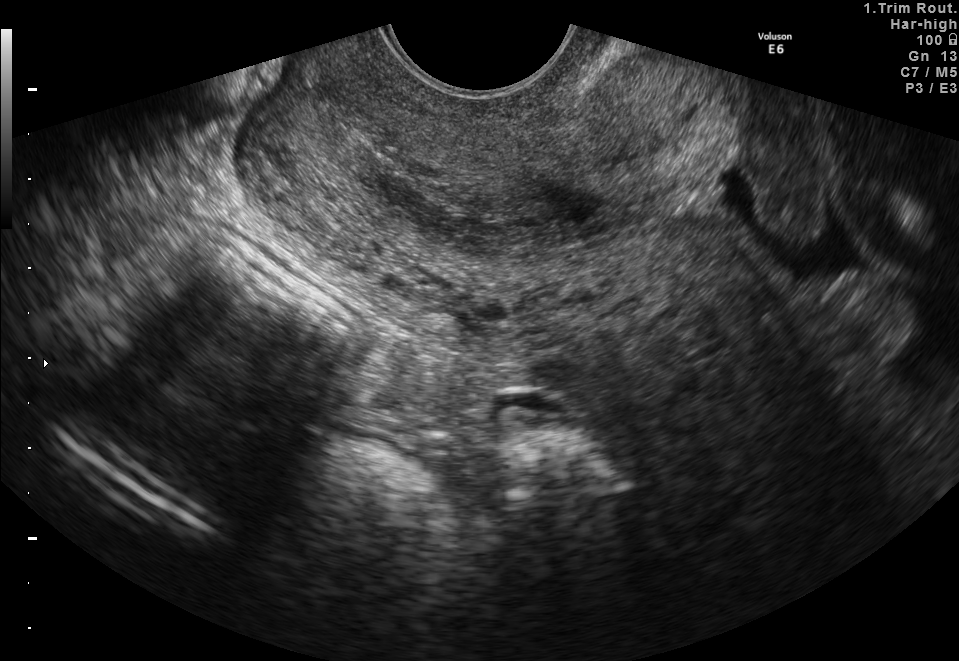
Identify the standard plane in this ultrasound image: fetal abdomen, fetal brain, fetal femur, fetal thorax, maternal cervix, or other. If it's fetal brain and one of the three standard brain planes (trans-thalamic, trans-cerebellum, trans-ventricular), name which.

Maternal cervix